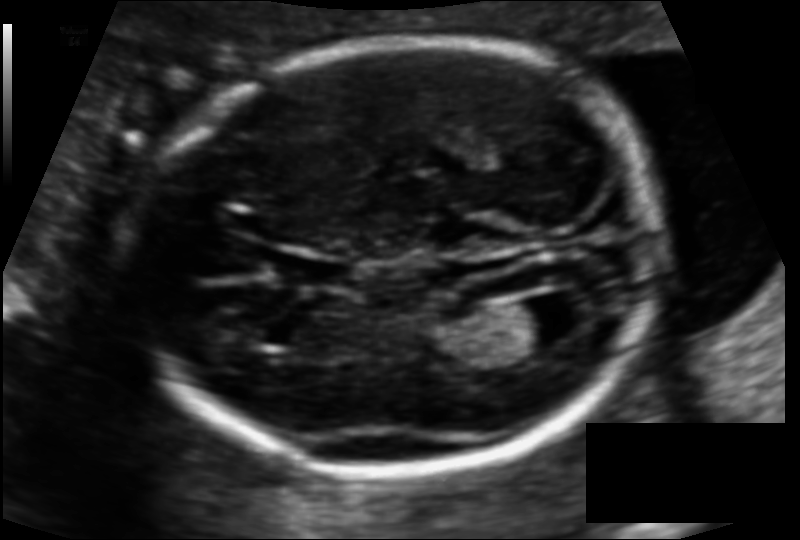
Measure the fetal head circumference shown in this ultrasound image. Image width: 88.1 mm.

Head circumference: 168.6 mm.